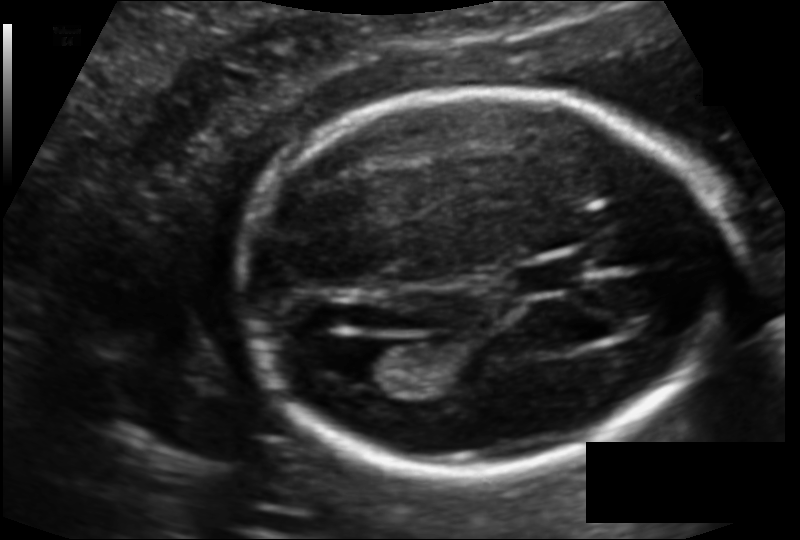
Fetal head ultrasound. Image width: 96.9 mm. Locate the lateral ventricle.

Lateral ventricle: [334,339,411,387]